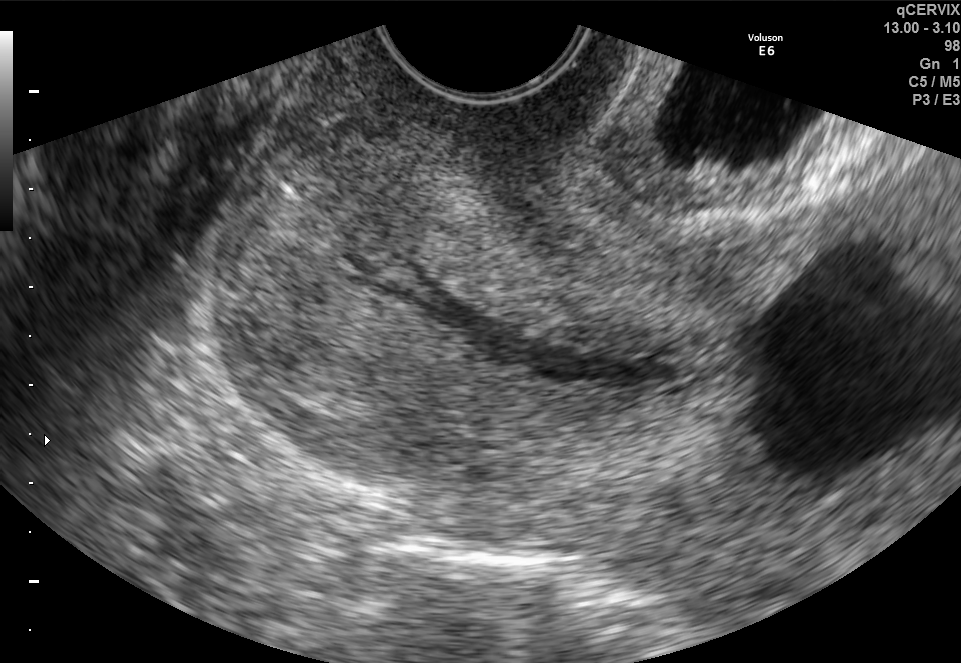
Classify this ultrasound image as one of these — fetal abdomen, fetal brain, fetal femur, fetal thorax, maternal cervix, or other. If it's fetal brain and one of the three standard brain planes (trans-thalamic, trans-cerebellum, trans-ventricular), name which.

Maternal cervix